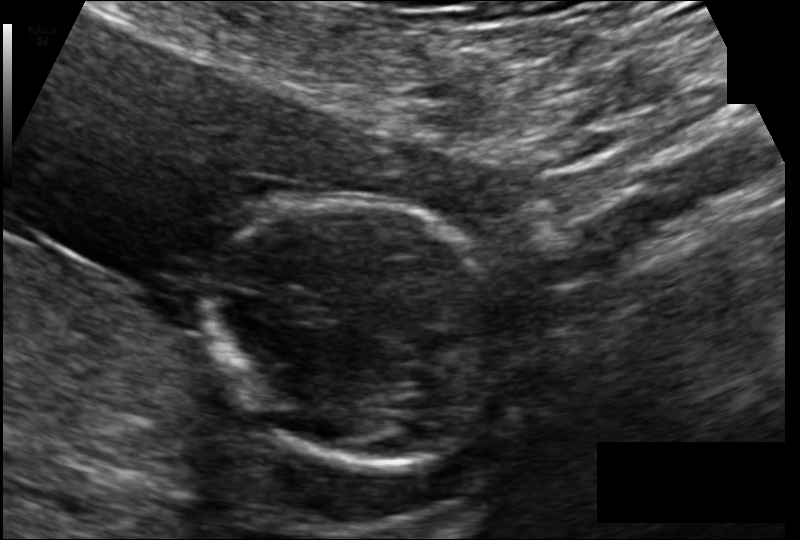
Fetal head ultrasound. Image width: 81.2 mm. Locate the fetal head.

Head: [201,200,534,466]